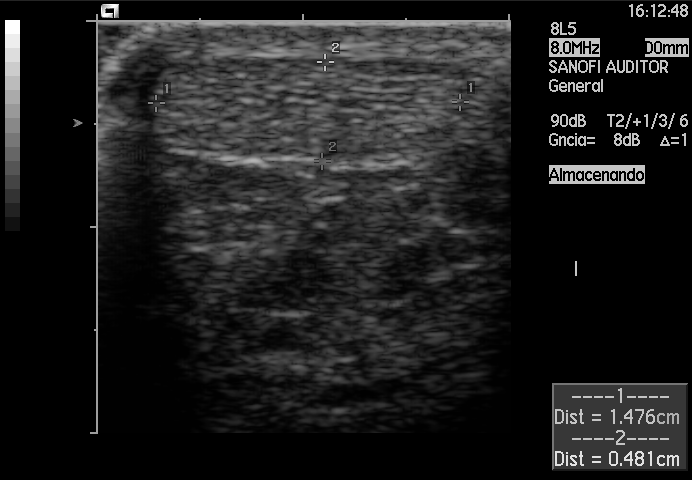
Classify this ultrasound image as one of these — fetal abdomen, fetal brain, fetal femur, fetal thorax, maternal cervix, or other. If it's fetal brain and one of the three standard brain planes (trans-thalamic, trans-cerebellum, trans-ventricular), name which.

Other